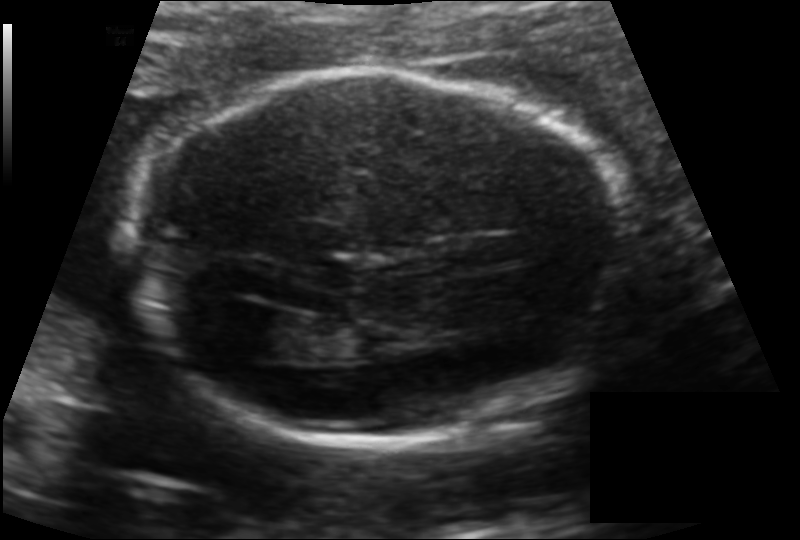
Fetal head ultrasound. Image width: 107.1 mm. Give [x1,y1,x2,y2] bounding boxes for each visible structure among: fetal head, CSP, LV.

Head: [138,69,631,441]
Lateral ventricle: [223,308,299,358]